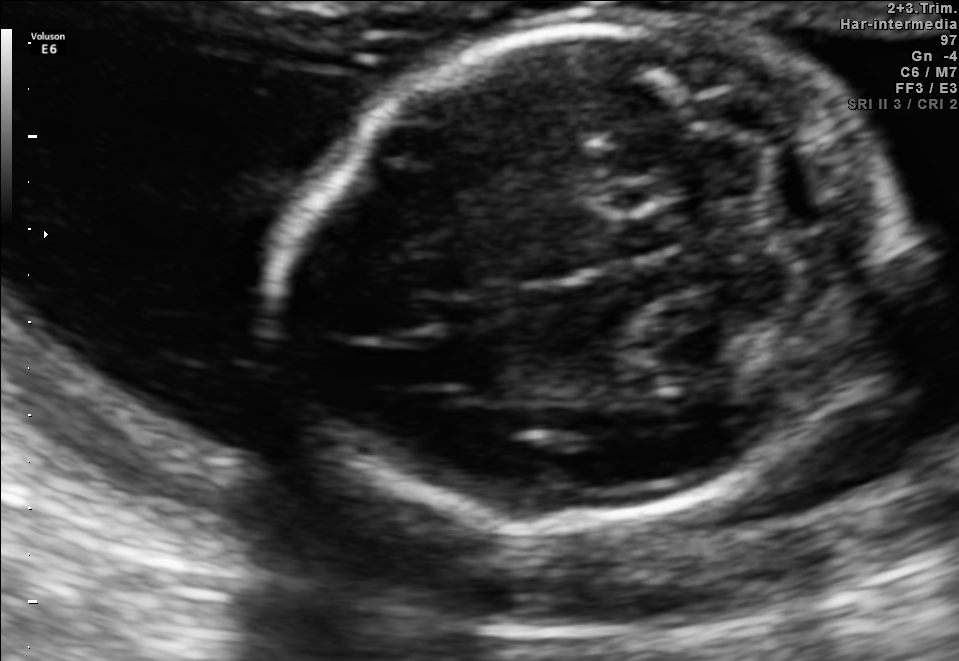
Fetal brain, trans-cerebellum plane. Locate the fetal head and, if visible, the cavum septum pellucidum (CSP) and lateral ventricle (LV). Give bounding boxes as [x1,y1,x2,y2].

Head: [281,23,900,530]